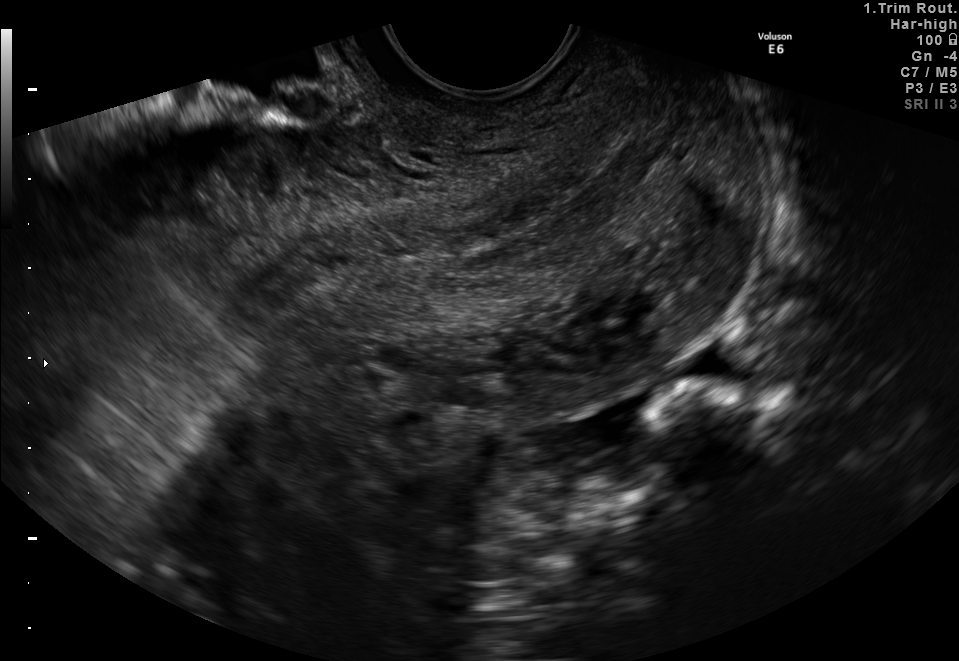
Which standard ultrasound plane is shown: fetal abdomen, fetal brain, fetal femur, fetal thorax, maternal cervix, or other? If it's fetal brain and one of the three standard brain planes (trans-thalamic, trans-cerebellum, trans-ventricular), name which.

Maternal cervix